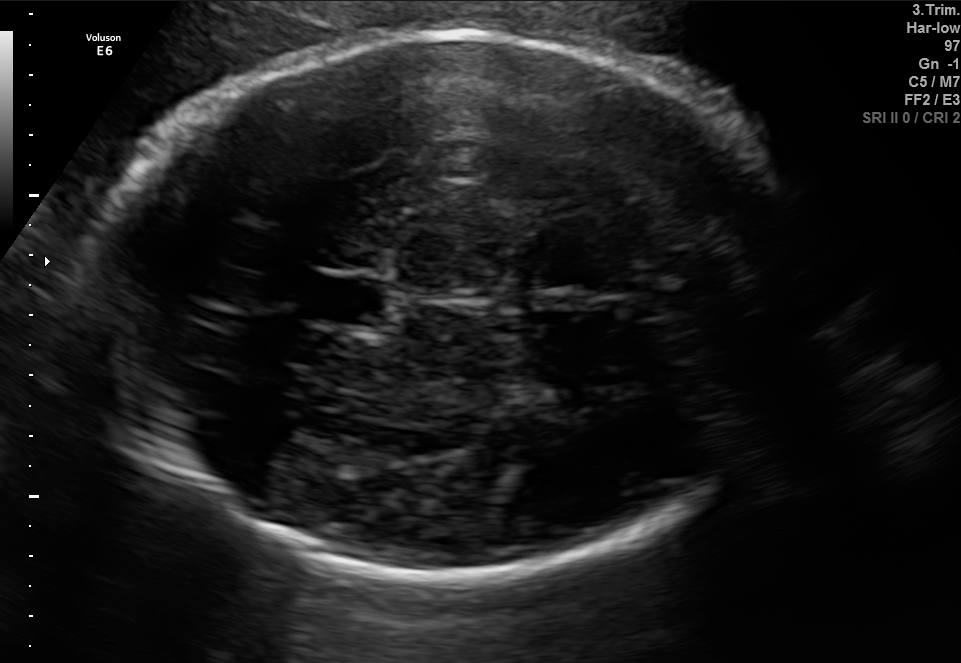
Fetal brain, trans-thalamic plane. Locate the cavum septum pellucidum.

CSP: [307,275,383,326]